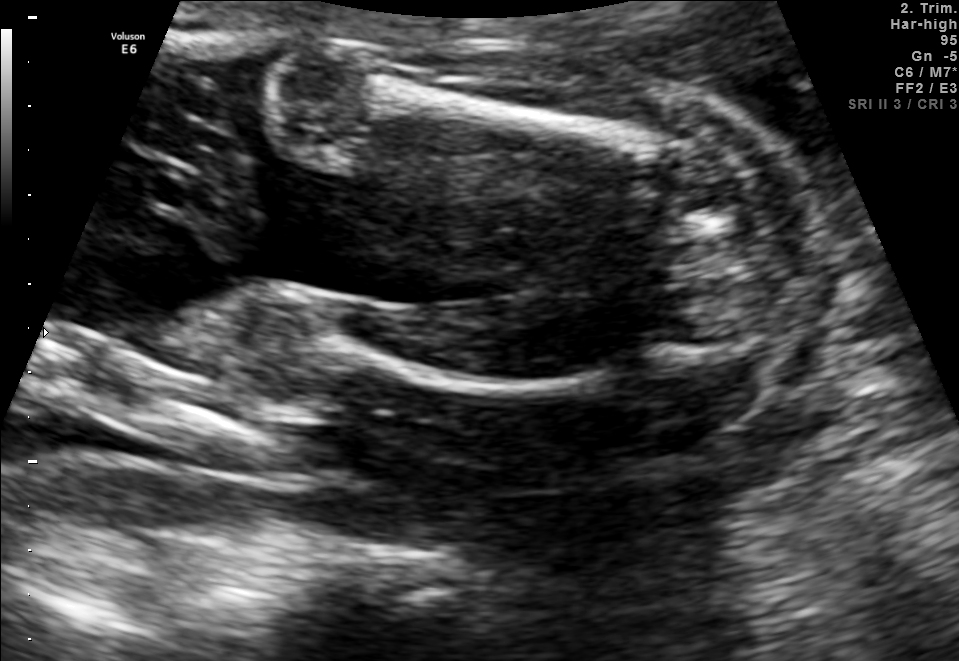
Identify the standard plane in this ultrasound image: fetal abdomen, fetal brain, fetal femur, fetal thorax, maternal cervix, or other. If it's fetal brain and one of the three standard brain planes (trans-thalamic, trans-cerebellum, trans-ventricular), name which.

Fetal femur